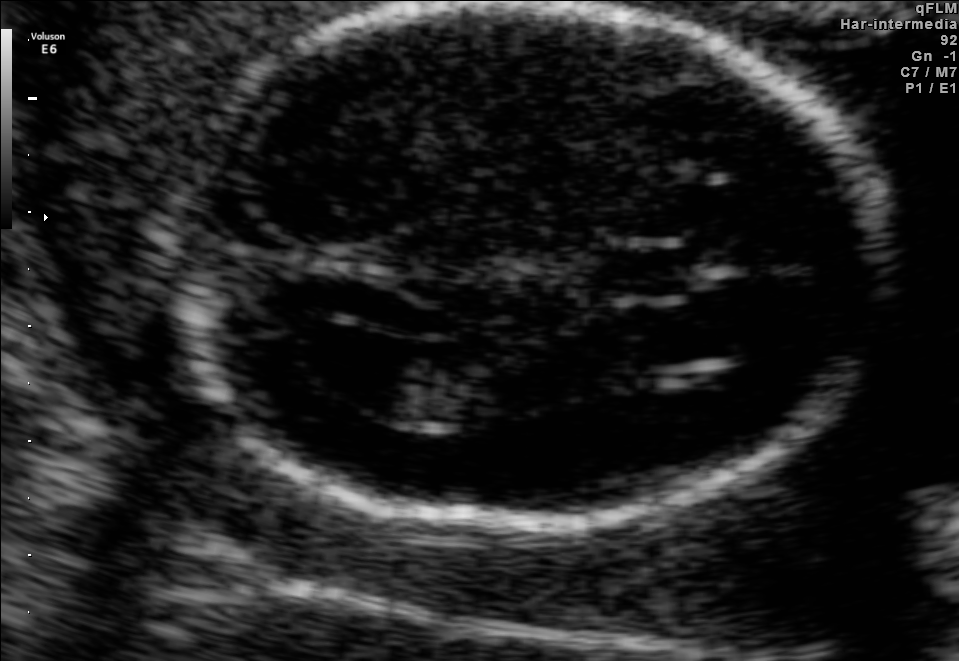
Identify the standard plane in this ultrasound image: fetal abdomen, fetal brain, fetal femur, fetal thorax, maternal cervix, or other. If it's fetal brain and one of the three standard brain planes (trans-thalamic, trans-cerebellum, trans-ventricular), name which.

Fetal brain (trans-ventricular plane)